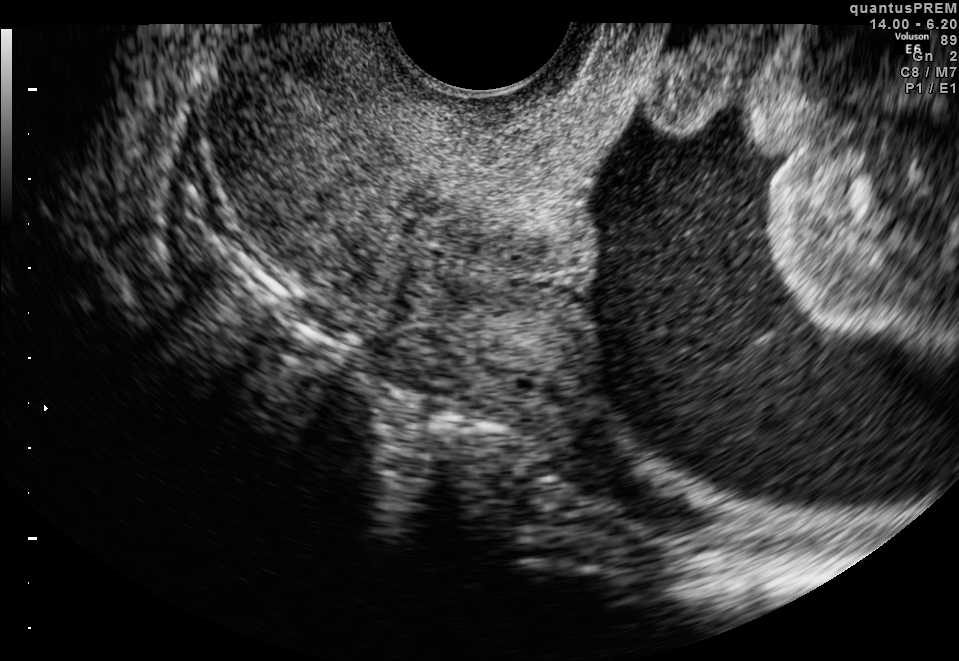
Identify the standard plane in this ultrasound image: fetal abdomen, fetal brain, fetal femur, fetal thorax, maternal cervix, or other. If it's fetal brain and one of the three standard brain planes (trans-thalamic, trans-cerebellum, trans-ventricular), name which.

Maternal cervix